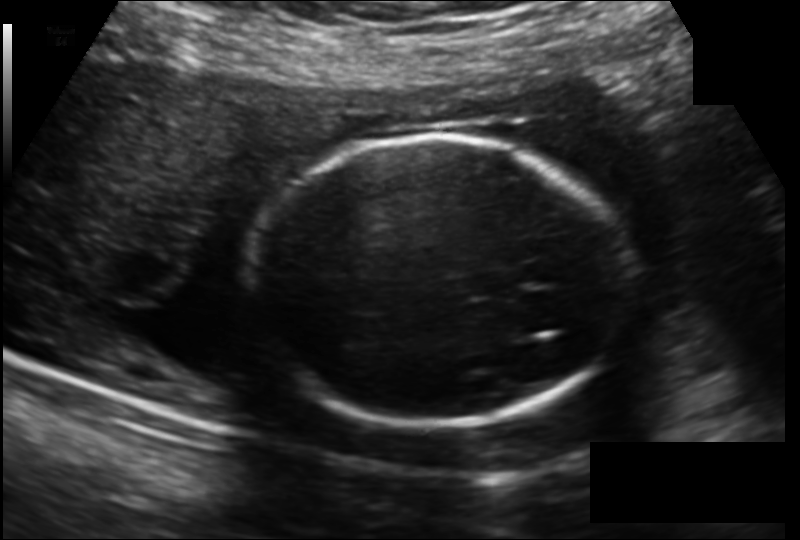
From this fetal ultrasound, estimate the head circumference (image width 132.5 mm).

Head circumference: 183.1 mm.